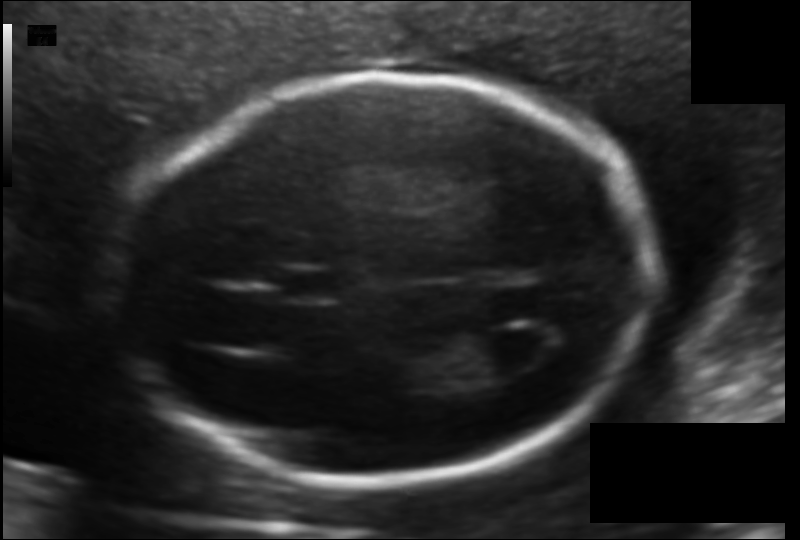
In this fetal head ultrasound, give bounding boxes for the head outline, cavum septum pellucidum (CSP), and lateral ventricle (LV), where visible. Image width: 93.0 mm.

Head: [124,76,651,484]
CSP: [270,269,342,300]
Lateral ventricle: [456,314,551,387]